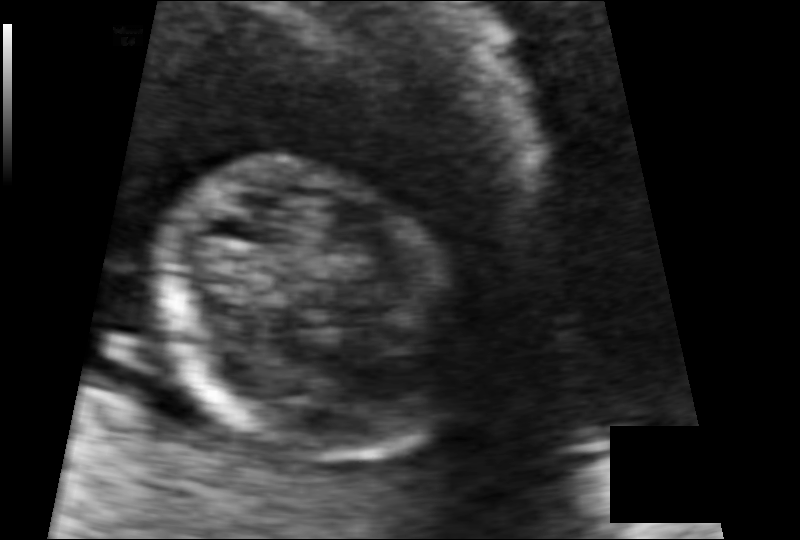
Fetal head ultrasound. Image width: 68.4 mm. Where is the fetal head?

Head bounding box: [150,161,471,462]